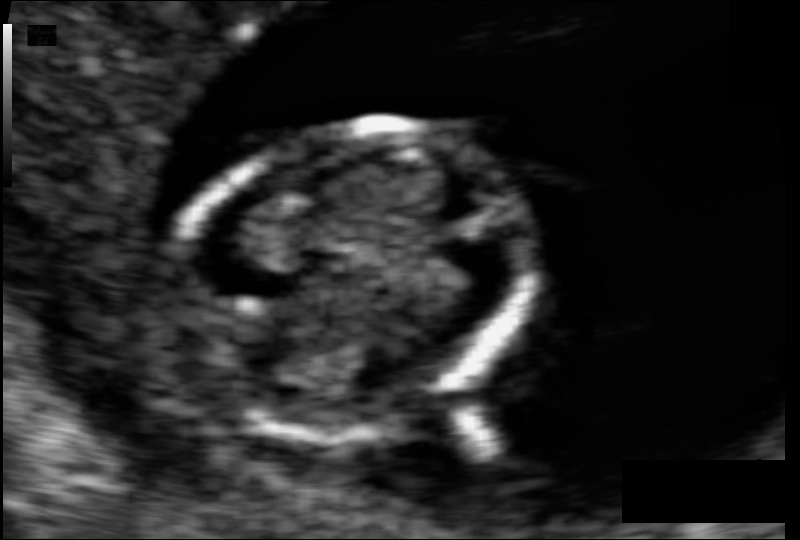
Measure the fetal head circumference shown in this ultrasound image. Image width: 54.9 mm.

Head circumference: 77.2 mm.